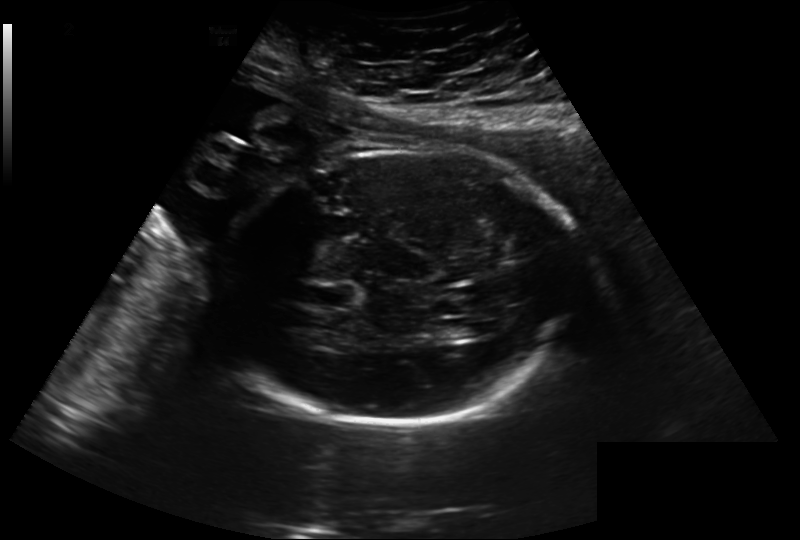
Measure the fetal head circumference shown in this ultrasound image. Image width: 208.3 mm.

Head circumference: 269.0 mm.